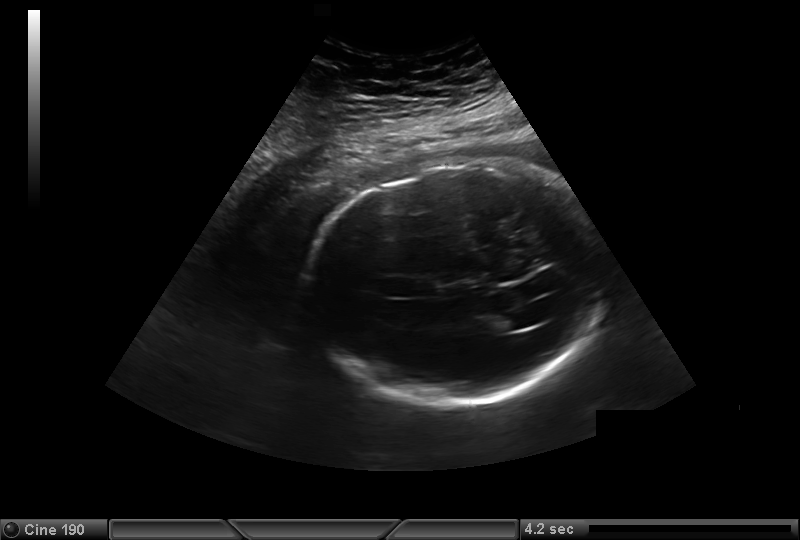
Fetal head ultrasound. Image width: 258.3 mm. Give [x1,y1,x2,y2] bounding boxes for each visible structure among: fetal head, CSP, LV.

Head: [306,164,607,405]
Lateral ventricle: [489,309,527,334]